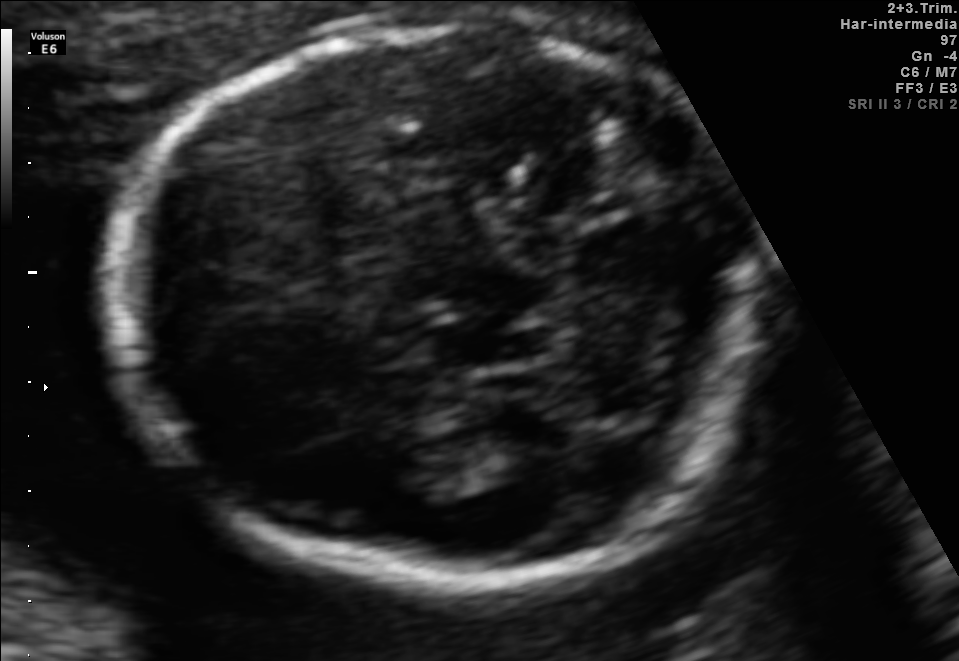
In this fetal brain, trans-thalamic plane, give bounding boxes for the head outline, cavum septum pellucidum (CSP), and lateral ventricle (LV), where visible.

Head: [110,18,763,583]